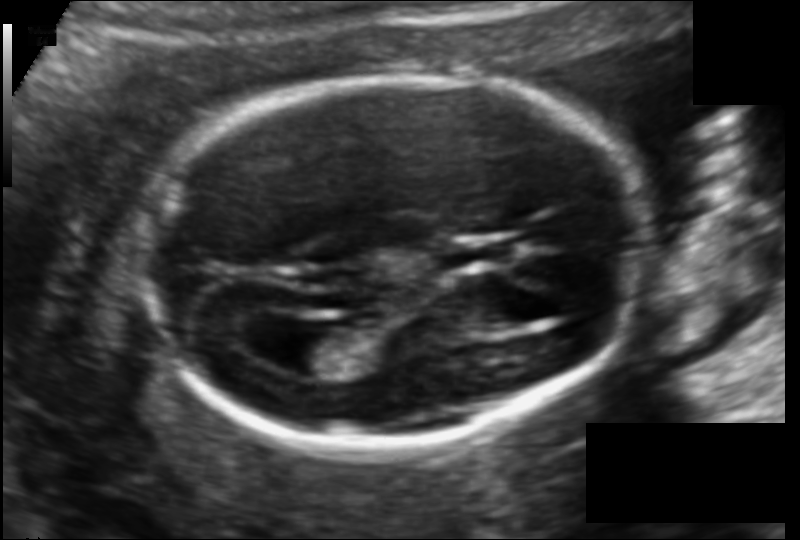
Estimate the fetal head circumference from this 2D ultrasound. Image width: 91.5 mm.

Head circumference: 158.9 mm.